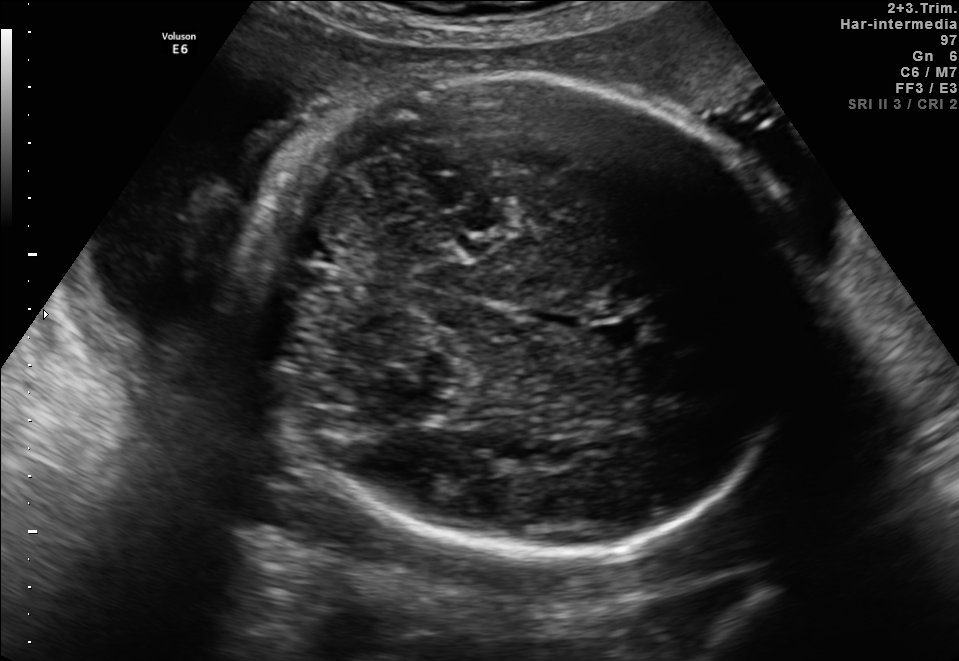
Fetal brain, trans-cerebellum plane. Where is the cavum septum pellucidum?

CSP bounding box: [585,312,654,358]